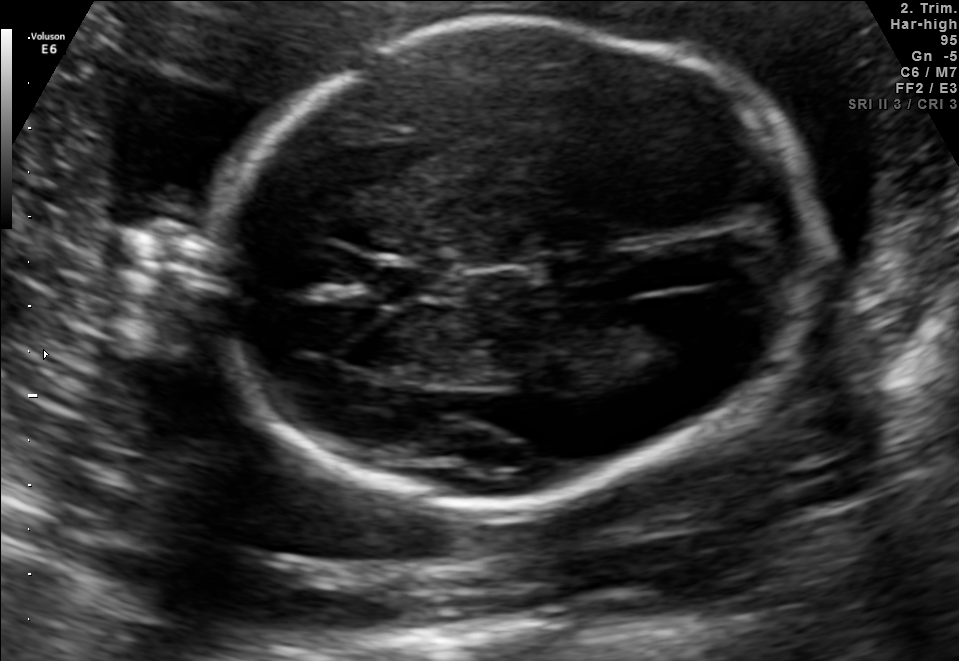
Fetal brain, trans-ventricular plane. Locate the fetal head and, if visible, the cavum septum pellucidum (CSP) and lateral ventricle (LV). Give bounding boxes as [x1,y1,x2,y2].

Head: [197,8,826,521]
CSP: [373,258,463,299]